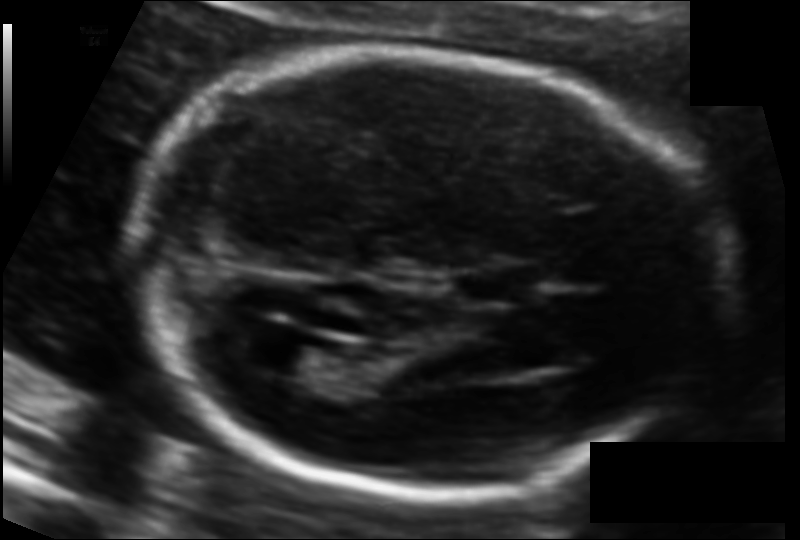
Fetal head ultrasound. Image width: 82.9 mm. Locate the fetal head.

Head: [131,53,704,500]